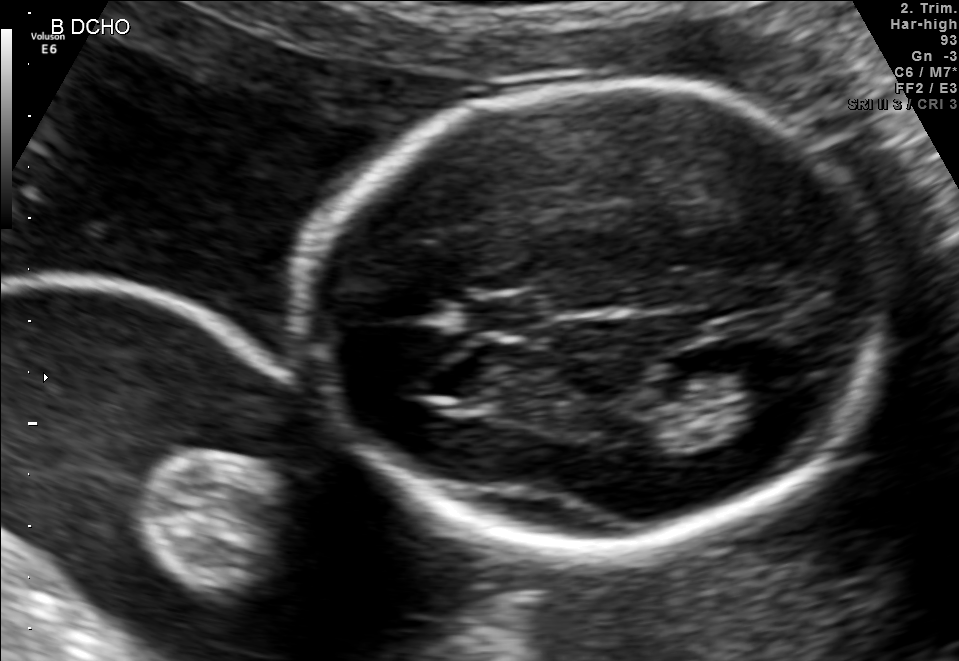
Fetal brain, trans-thalamic plane. Where is the fetal head?

Head bounding box: [305,81,870,548]